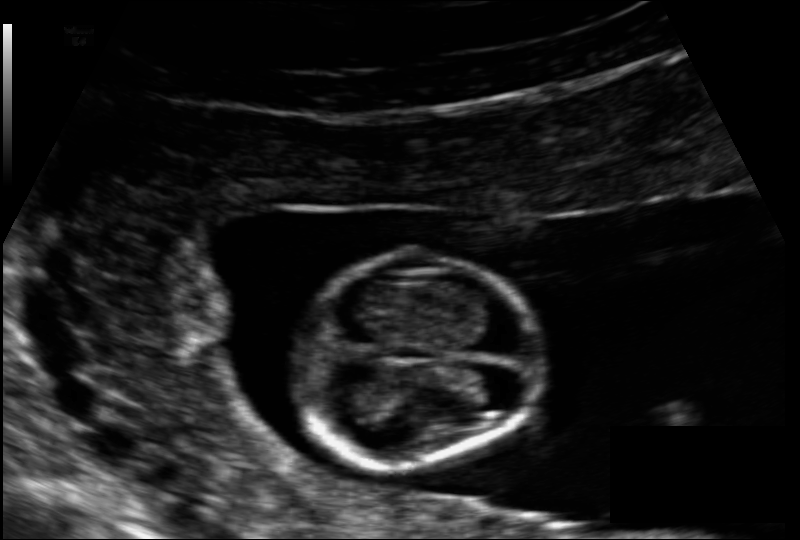
Fetal head ultrasound. Image width: 73.0 mm. Where is the fetal head?

Head bounding box: [284,251,544,471]